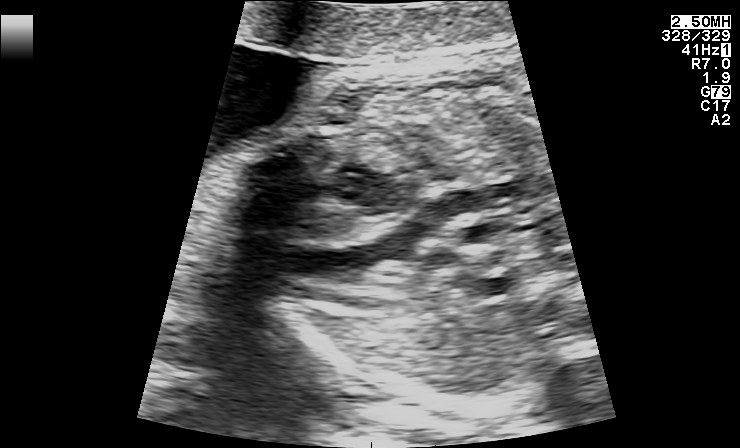
Which standard ultrasound plane is shown: fetal abdomen, fetal brain, fetal femur, fetal thorax, maternal cervix, or other? If it's fetal brain and one of the three standard brain planes (trans-thalamic, trans-cerebellum, trans-ventricular), name which.

Other